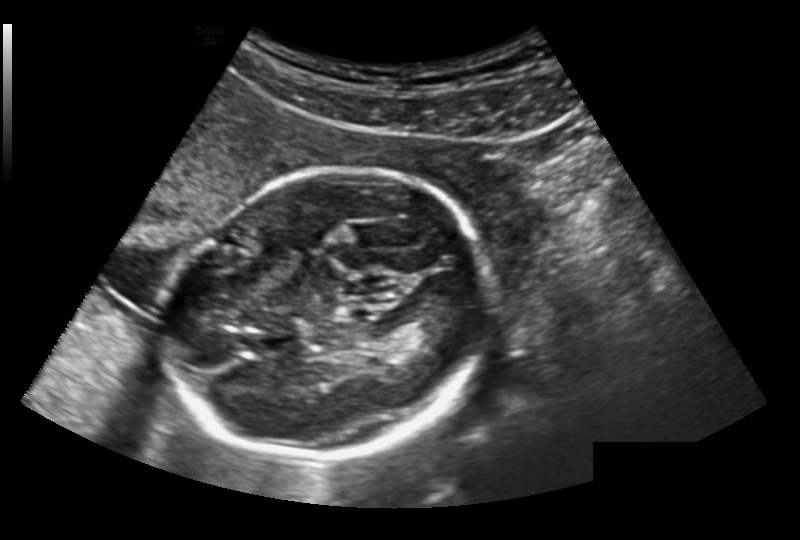
Estimate the fetal head circumference from this 2D ultrasound.

Head circumference: 191.9 mm (image width 152.5 mm).